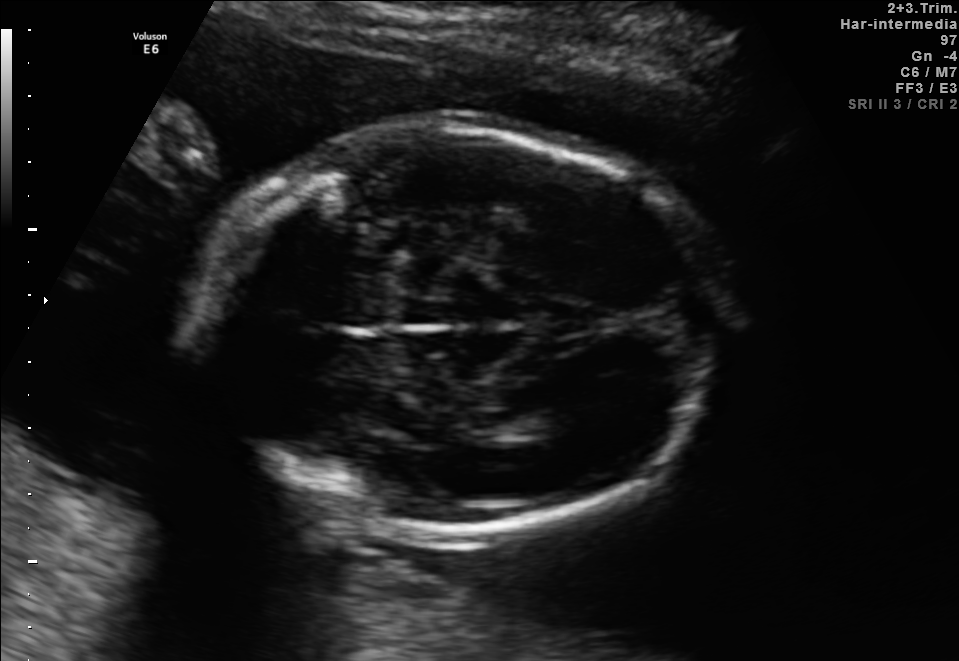
In this fetal brain, trans-thalamic plane, give the bounding box of the lateral ventricle.

[500,405,577,439]